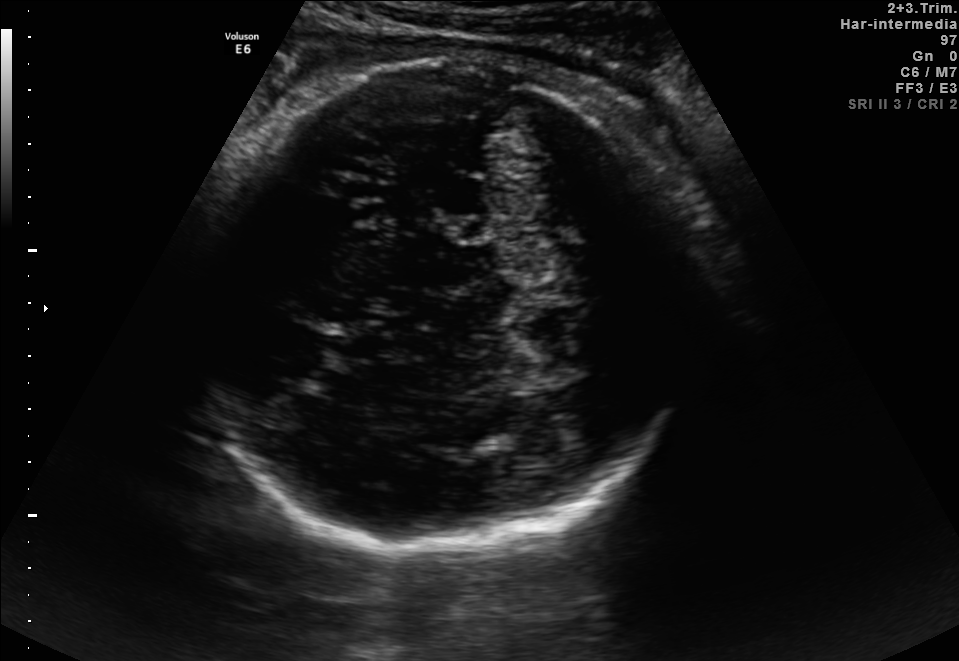
Fetal brain, trans-thalamic plane. Locate the fetal head and, if visible, the cavum septum pellucidum (CSP) and lateral ventricle (LV). Give bounding boxes as [x1,y1,x2,y2].

Head: [198,57,701,558]